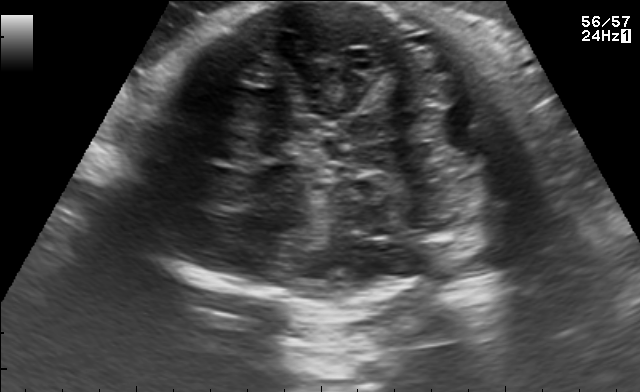
Fetal brain, trans-cerebellum plane. Where is the fetal head?

Head bounding box: [116,2,561,304]